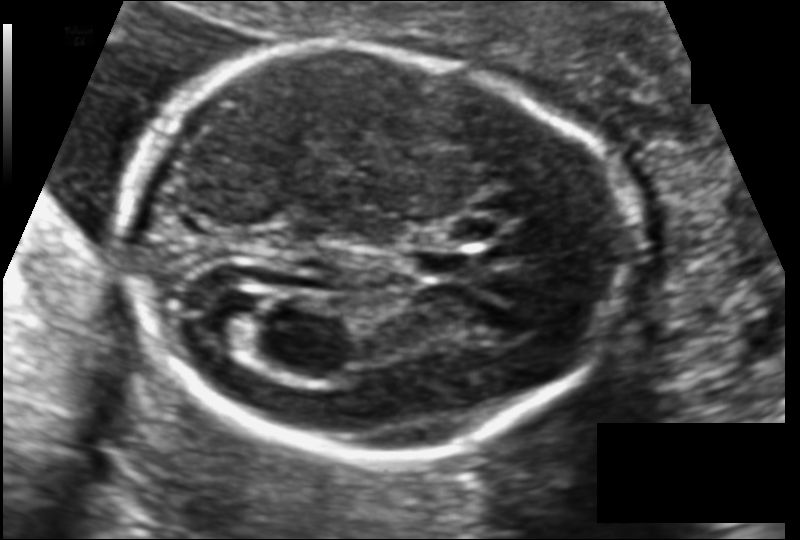
Measure the fetal head circumference shown in this ultrasound image. Image width: 93.1 mm.

Head circumference: 172.2 mm.